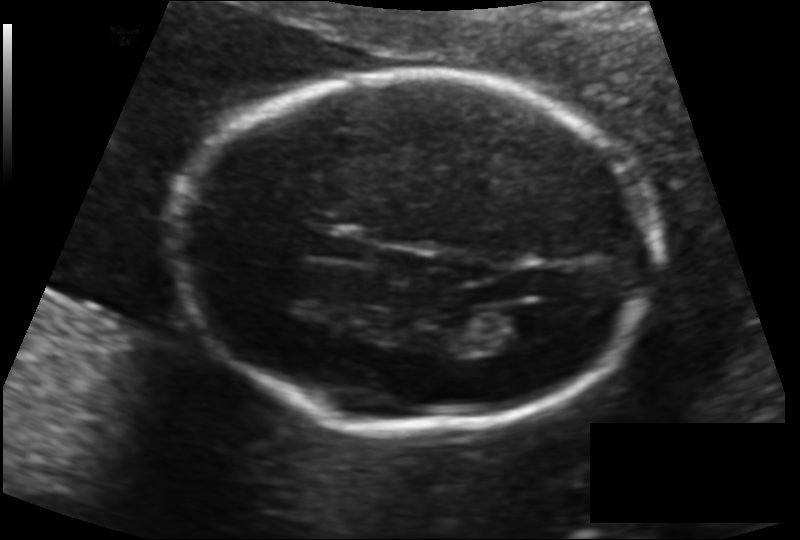
Fetal head ultrasound. Image width: 107.4 mm. Locate the fetal head and, if visible, the cavum septum pellucidum (CSP) and lateral ventricle (LV). Give bounding boxes as [x1,y1,x2,y2].

Head: [182,71,658,428]
CSP: [306,226,367,265]
Lateral ventricle: [477,301,546,353]